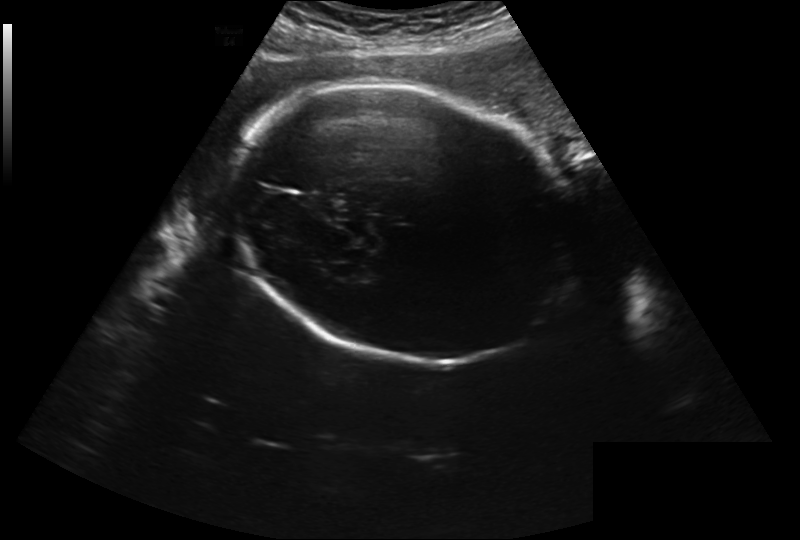
Fetal head ultrasound. Image width: 223.8 mm. Give [x1,y1,x2,y2] bounding boxes for each visible structure among: fetal head, CSP, LV.

Head: [231,84,577,361]